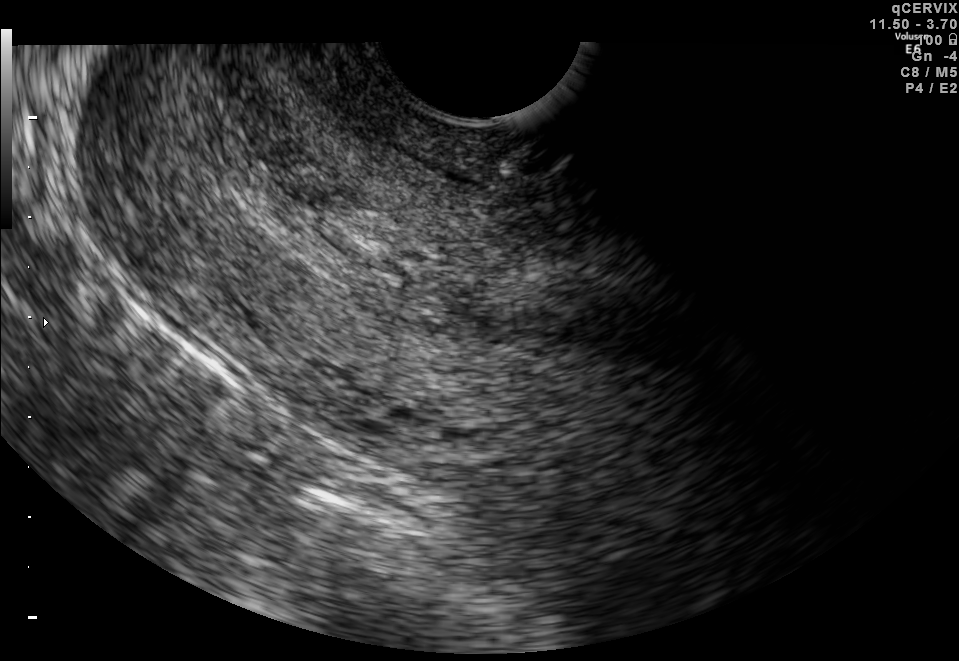
Classify this ultrasound image as one of these — fetal abdomen, fetal brain, fetal femur, fetal thorax, maternal cervix, or other. If it's fetal brain and one of the three standard brain planes (trans-thalamic, trans-cerebellum, trans-ventricular), name which.

Maternal cervix